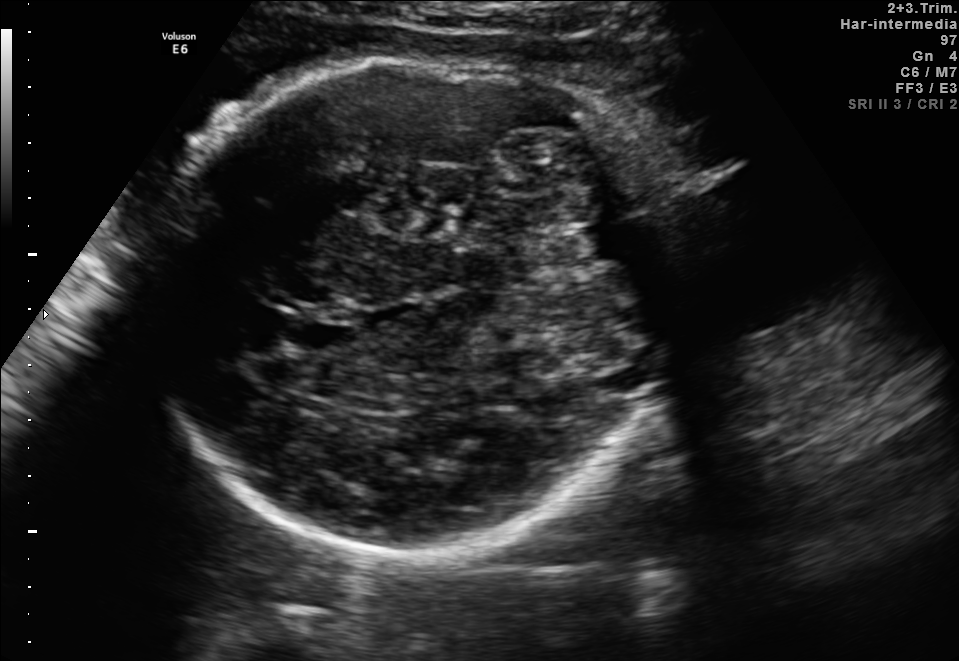
Fetal brain, trans-thalamic plane. Locate the fetal head and, if visible, the cavum septum pellucidum (CSP) and lateral ventricle (LV). Give bounding boxes as [x1,y1,x2,y2].

Head: [131,61,672,558]
CSP: [288,314,357,350]